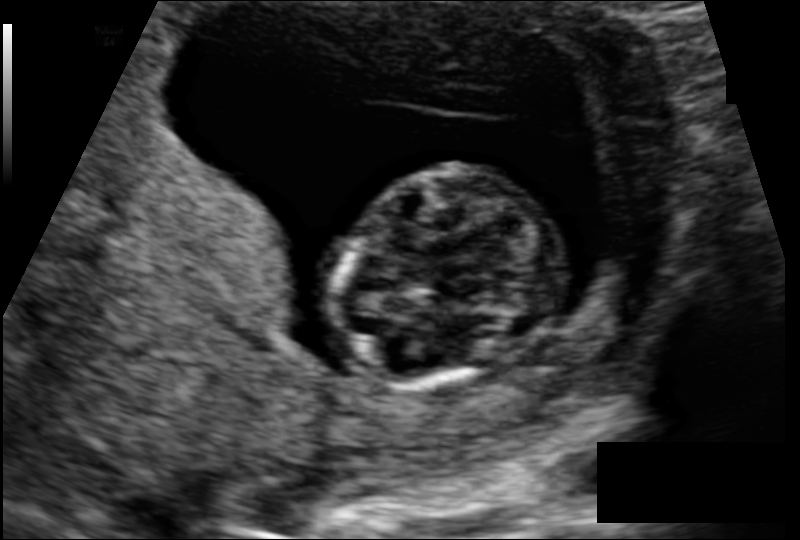
Estimate the fetal head circumference from this 2D ultrasound.

Head circumference: 75.9 mm (image width 86.1 mm).